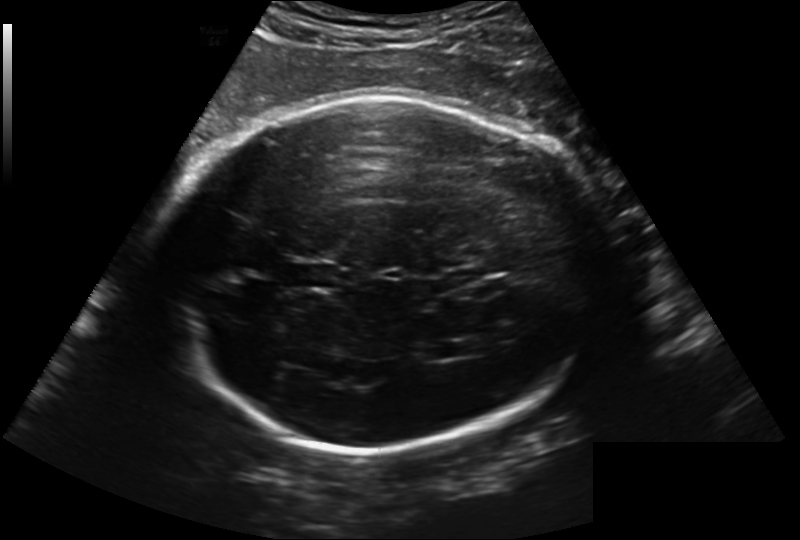
Fetal head ultrasound. Image width: 192.7 mm. Where is the lateral ventricle?

Lateral ventricle bounding box: [422,339,463,363]